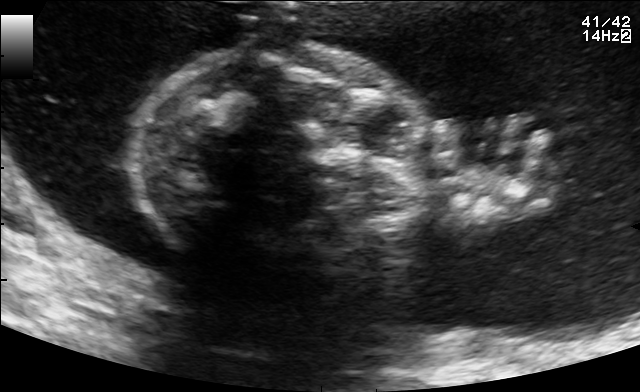
This is a 2D ultrasound frame. Does it show fetal abdomen, fetal brain, fetal femur, fetal thorax, maternal cervix, or other? If it's fetal brain and one of the three standard brain planes (trans-thalamic, trans-cerebellum, trans-ventricular), name which.

Other